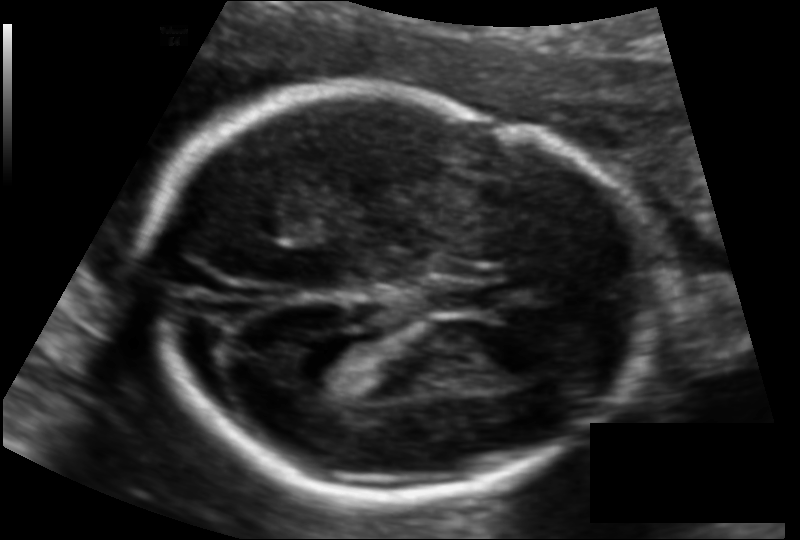
In this fetal head ultrasound, give the bounding box of the cavum septum pellucidum. Image width: 93.9 mm.

[429,278,500,315]